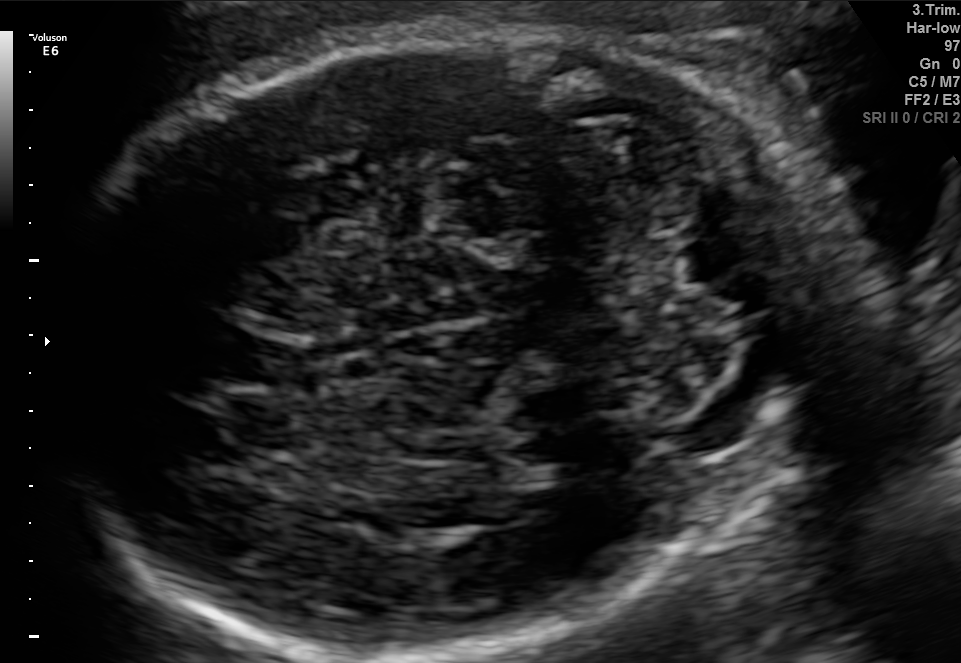
Fetal brain, trans-cerebellum plane. Locate the cavum septum pellucidum.

CSP: [215,327,317,396]